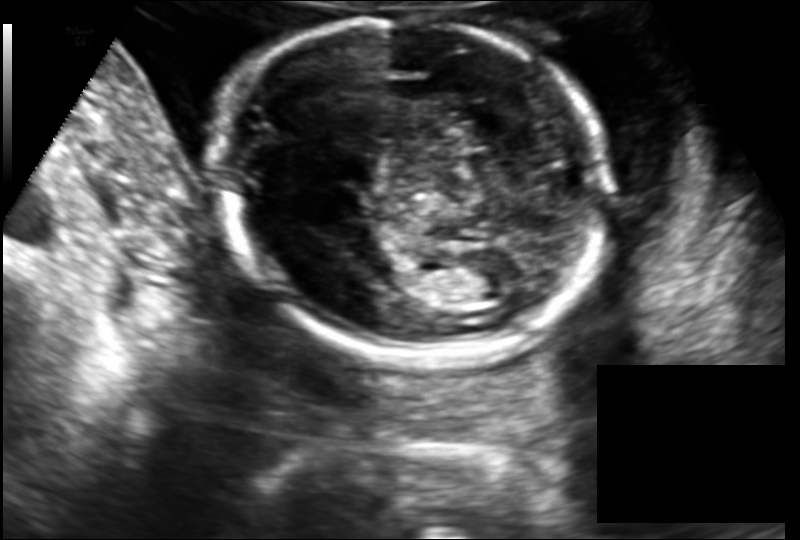
What is the fetal head circumference? Image width is 119.1 mm.

175.4 mm